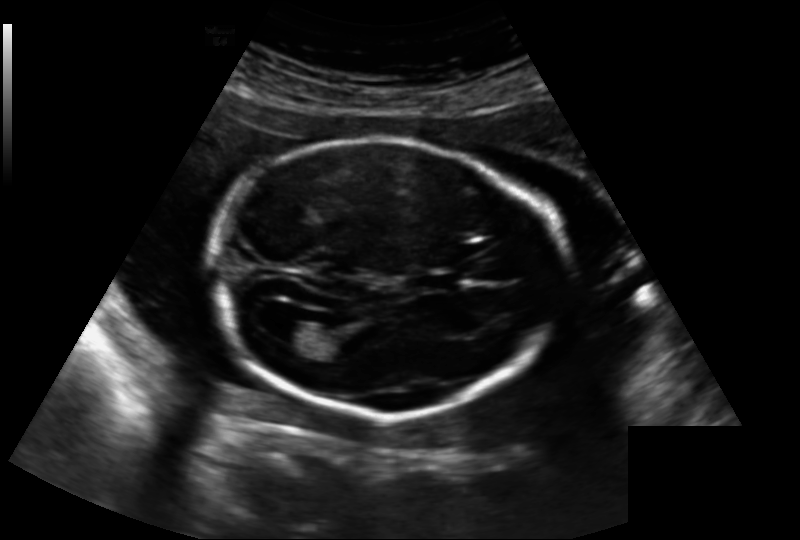
Fetal head ultrasound. Image width: 150.3 mm. Locate the lateral ventricle.

Lateral ventricle: [272,317,319,350]